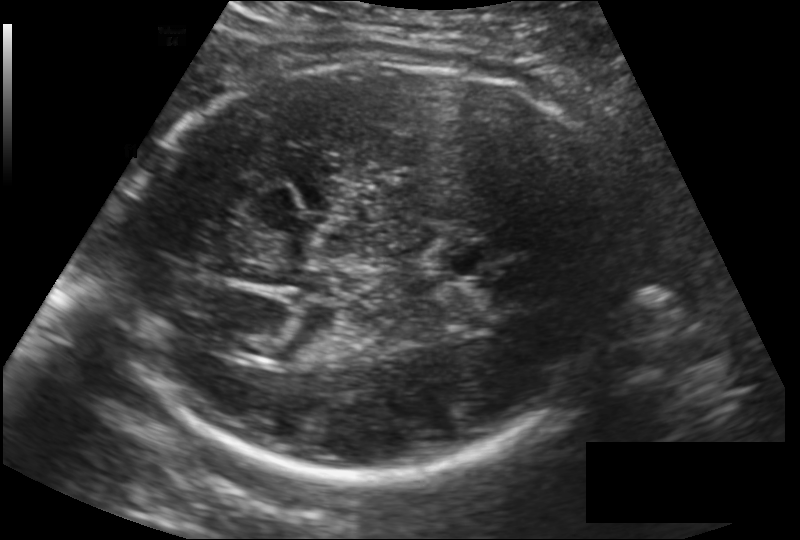
In this fetal head ultrasound, give the bounding box of the cavum septum pellucidum. Image width: 148.6 mm.

[438,240,506,279]